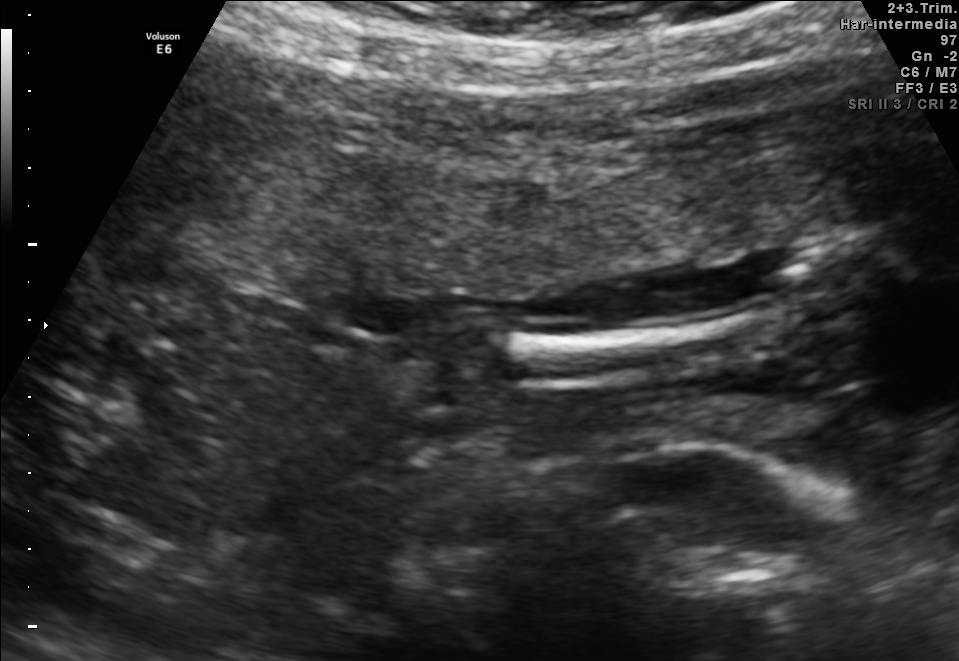
This is a 2D ultrasound frame. Does it show fetal abdomen, fetal brain, fetal femur, fetal thorax, maternal cervix, or other? If it's fetal brain and one of the three standard brain planes (trans-thalamic, trans-cerebellum, trans-ventricular), name which.

Other